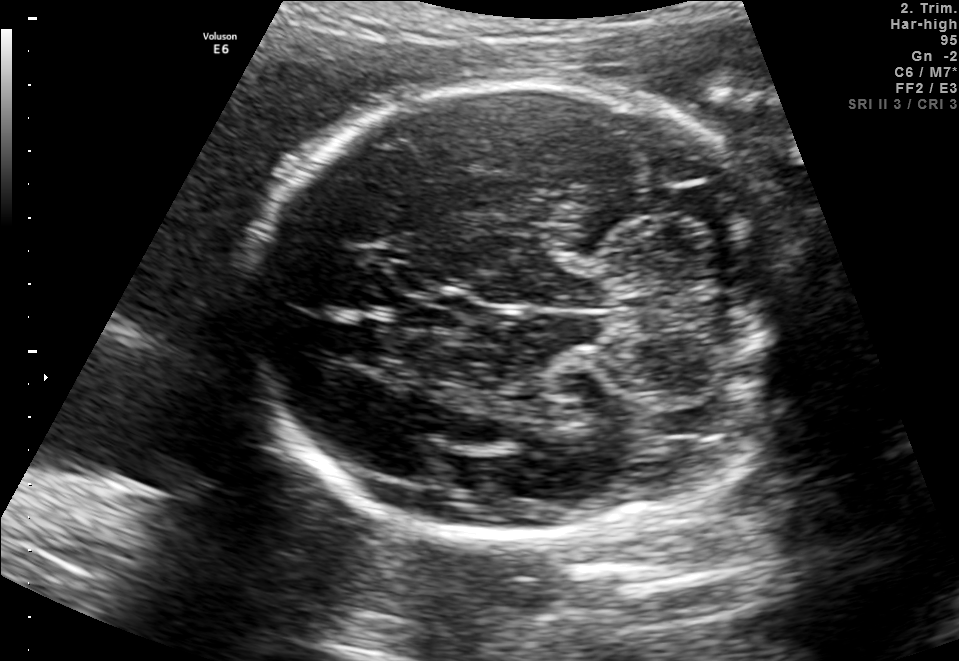
Fetal brain, trans-cerebellum plane. Where is the fetal head?

Head bounding box: [247,80,790,539]